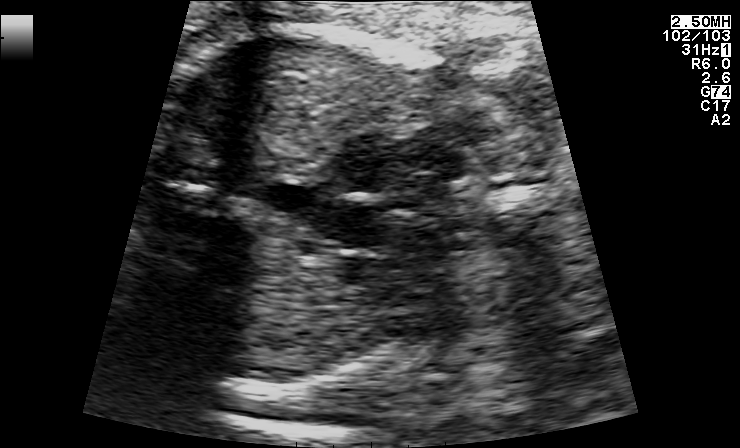
Which standard ultrasound plane is shown: fetal abdomen, fetal brain, fetal femur, fetal thorax, maternal cervix, or other? If it's fetal brain and one of the three standard brain planes (trans-thalamic, trans-cerebellum, trans-ventricular), name which.

Other